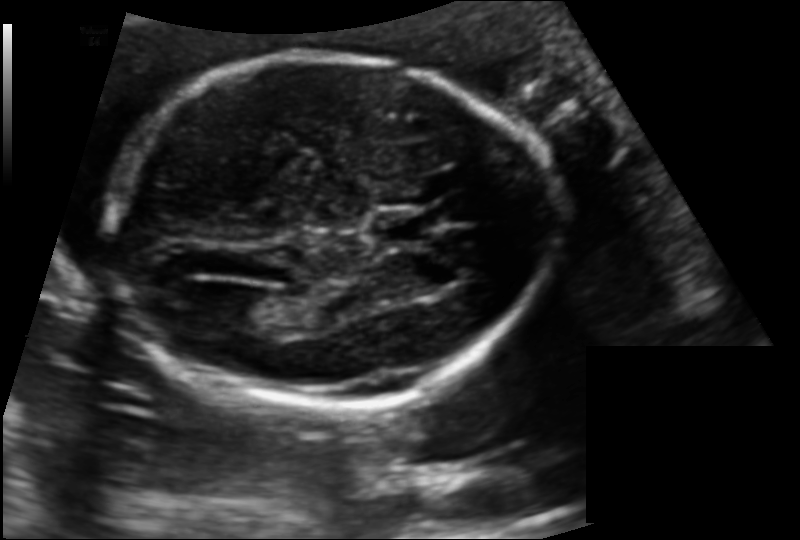
Fetal head ultrasound. Image width: 105.8 mm. Locate the fetal head and, if visible, the cavum septum pellucidum (CSP) and lateral ventricle (LV). Give bounding boxes as [x1,y1,x2,y2].

Head: [106,56,551,404]
CSP: [376,211,431,243]
Lateral ventricle: [226,292,283,331]